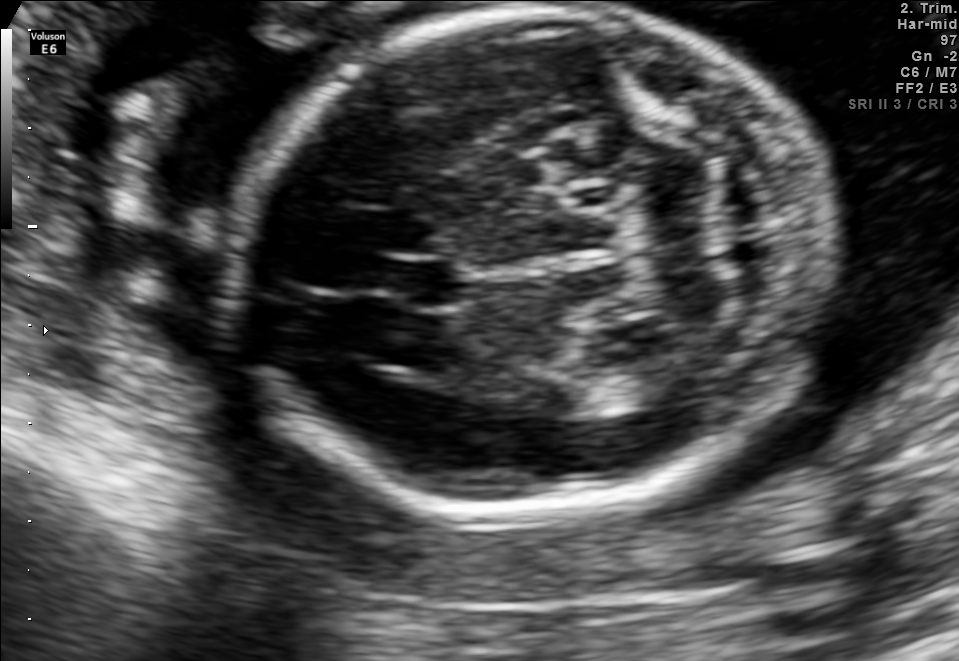
In this fetal brain, trans-cerebellum plane, give the bounding box of the fetal head.

[236,10,833,515]